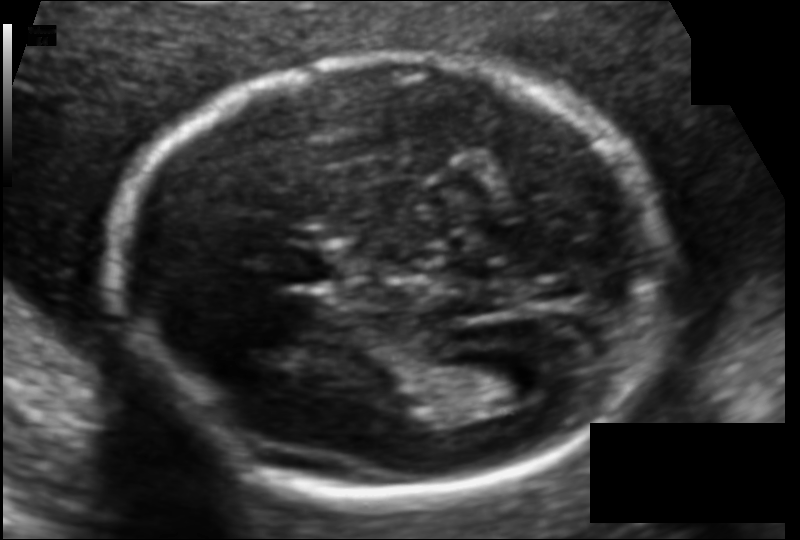
In this fetal head ultrasound, give the bounding box of the lateral ventricle. Image width: 83.5 mm.

[460,346,554,413]